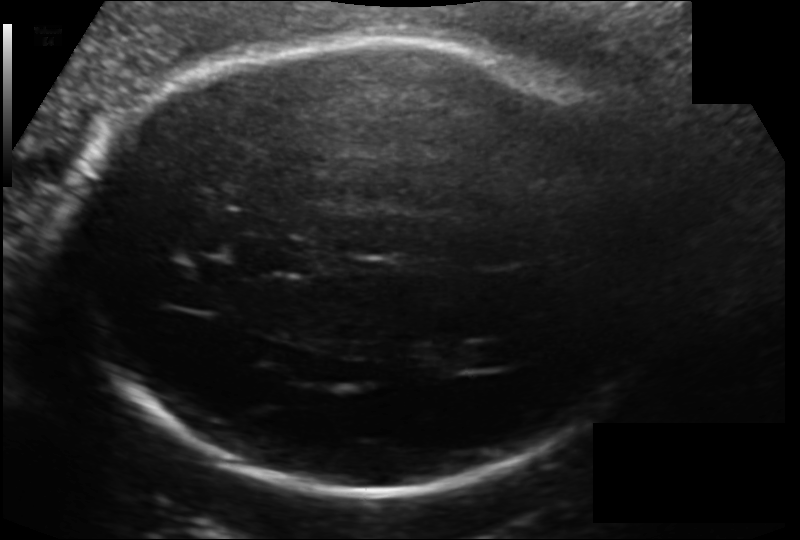
In this fetal head ultrasound, give the bounding box of the lateral ventricle. Image width: 123.2 mm.

[459,342,514,370]